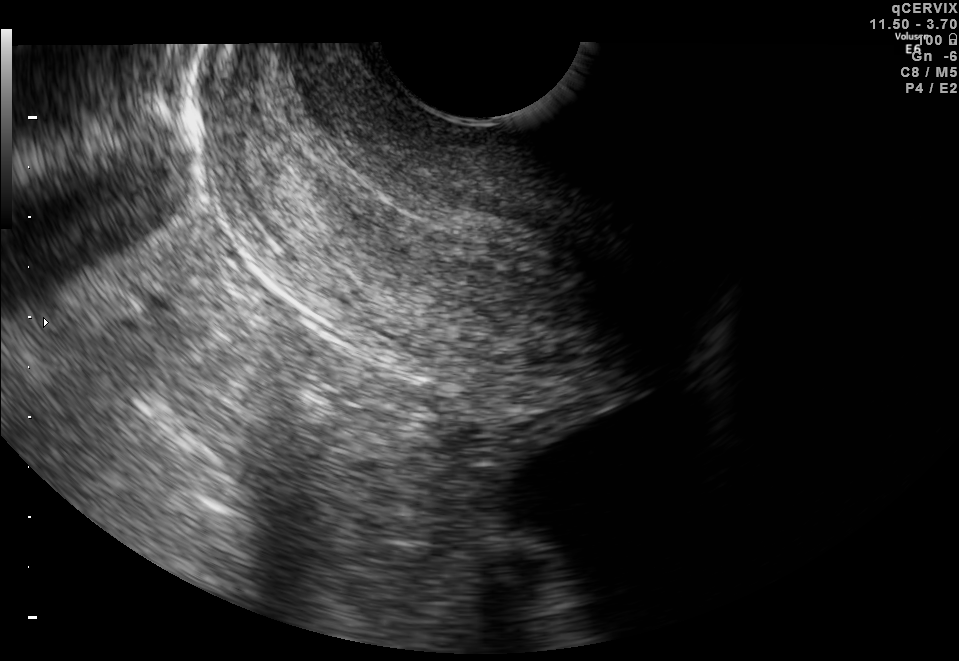
Classify this ultrasound image as one of these — fetal abdomen, fetal brain, fetal femur, fetal thorax, maternal cervix, or other. If it's fetal brain and one of the three standard brain planes (trans-thalamic, trans-cerebellum, trans-ventricular), name which.

Maternal cervix